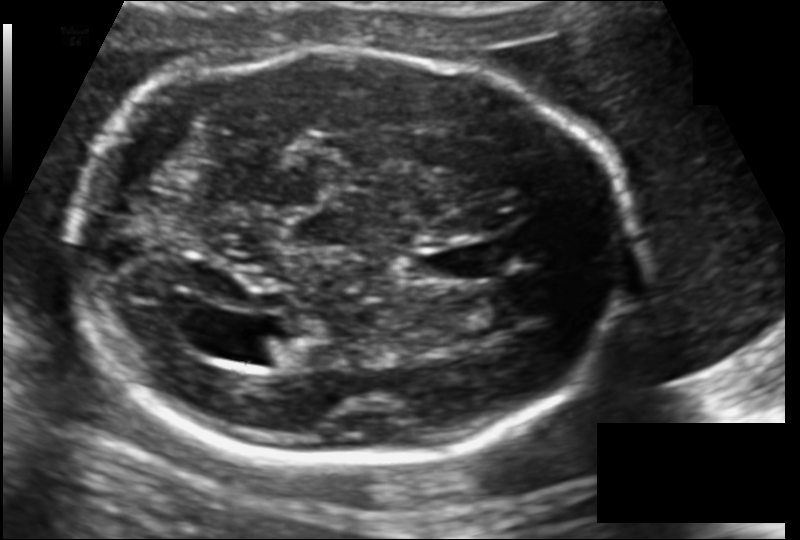
In this fetal head ultrasound, give the bounding box of the fetal head. Image width: 110.0 mm.

[70,49,636,460]